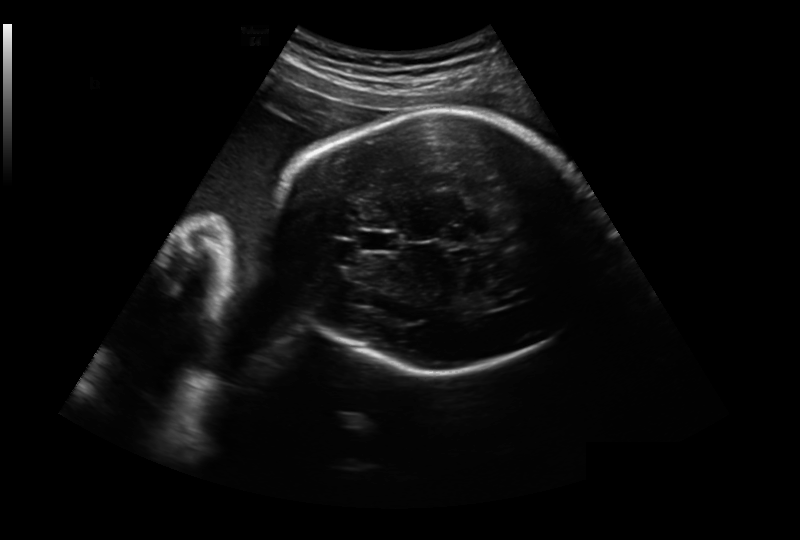
In this fetal head ultrasound, give bounding boxes for the head outline, cavum septum pellucidum (CSP), and lateral ventricle (LV), where visible. Image width: 224.7 mm.

Head: [274,110,602,373]
CSP: [357,228,402,255]